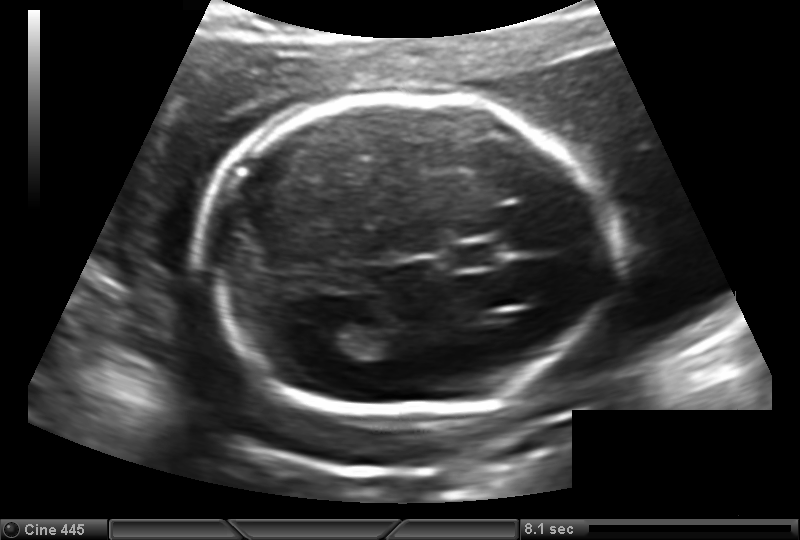
Fetal head ultrasound. Image width: 119.4 mm. Locate the fetal head and, if visible, the cavum septum pellucidum (CSP) and lateral ventricle (LV). Give bounding boxes as [x1,y1,x2,y2].

Head: [208,94,607,415]
CSP: [446,238,504,272]
Lateral ventricle: [315,320,367,358]